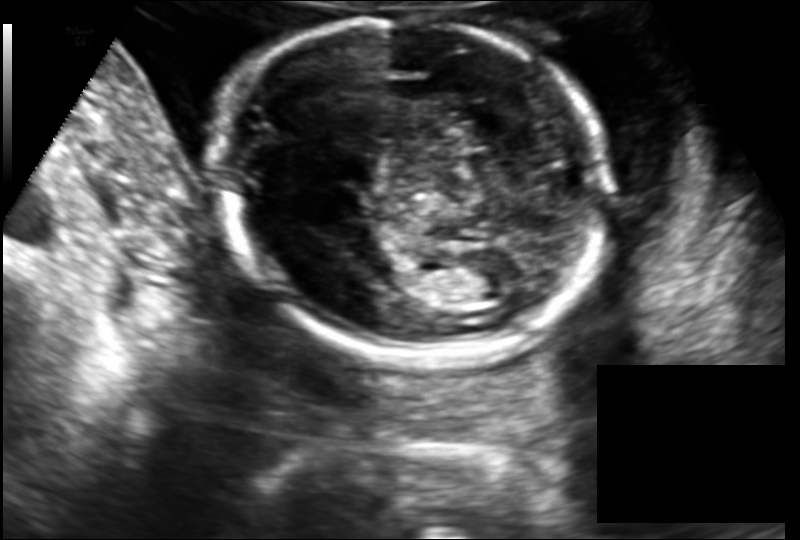
Measure the fetal head circumference shown in this ultrasound image. Image width: 119.1 mm.

Head circumference: 175.4 mm.